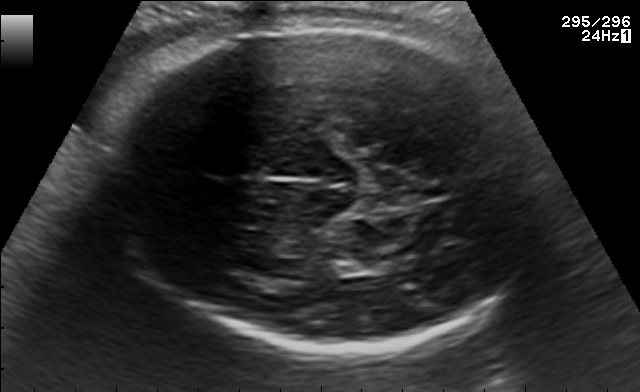
Fetal brain, trans-thalamic plane. Locate the fetal head.

Head: [111,23,542,355]